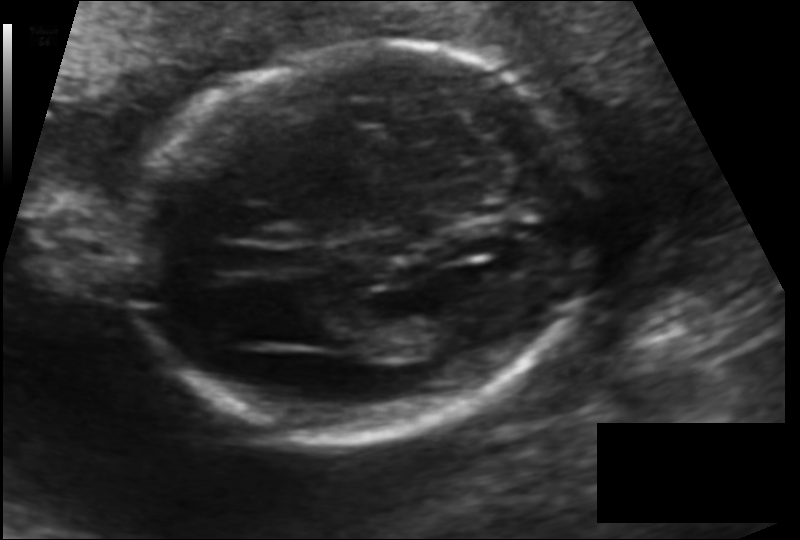
Estimate the fetal head circumference from this 2D ultrasound. Image width: 96.4 mm.

Head circumference: 167.0 mm.